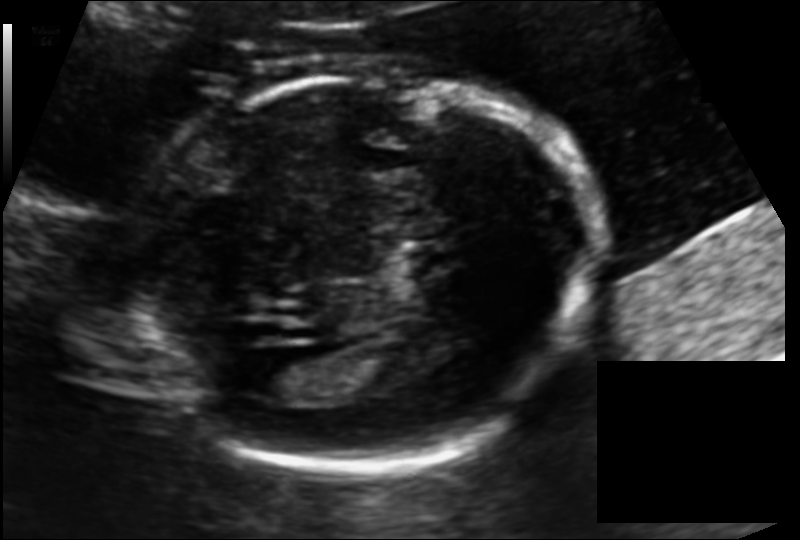
Fetal head ultrasound. Image width: 99.9 mm. Locate the fetal head and, if visible, the cavum septum pellucidum (CSP) and lateral ventricle (LV). Give bounding boxes as [x1,y1,x2,y2].

Head: [122,74,596,468]
Lateral ventricle: [258,358,323,397]